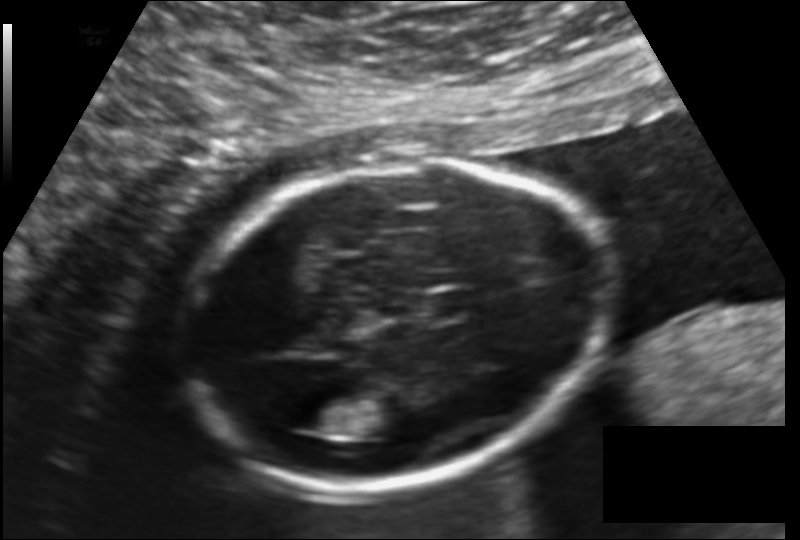
Fetal head ultrasound. Image width: 112.0 mm. Locate the fetal head.

Head: [187,158,613,484]